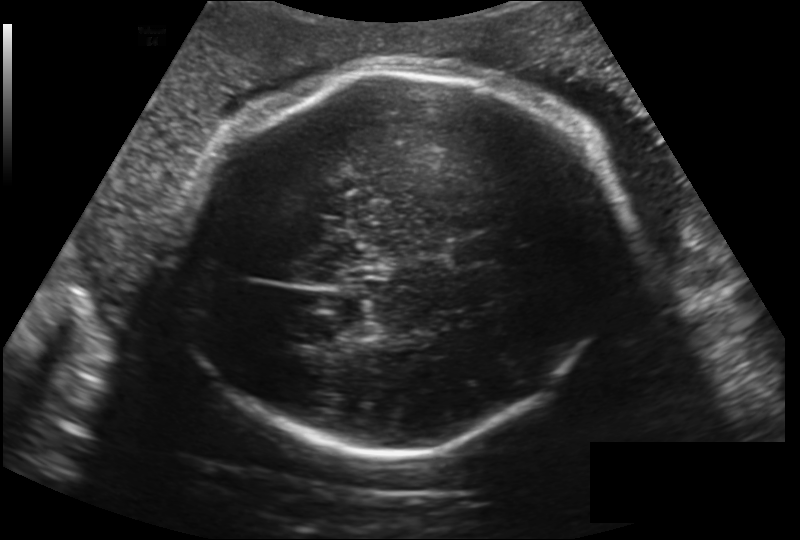
From this fetal ultrasound, estimate the head circumference (image width 179.4 mm).

Head circumference: 303.2 mm.